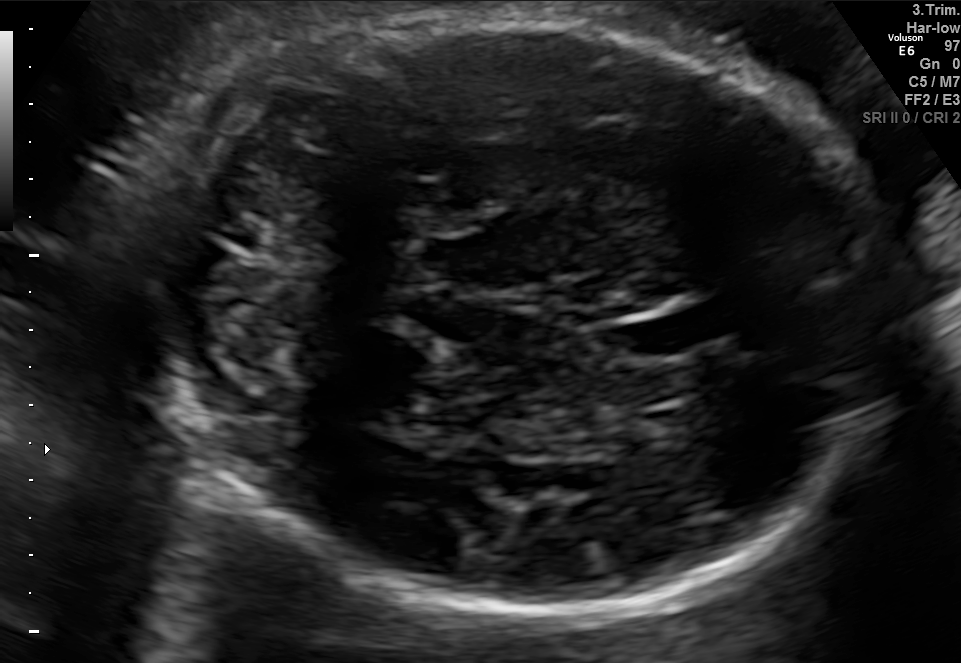
Fetal brain, trans-cerebellum plane. Locate the fetal head.

Head: [153,7,884,620]